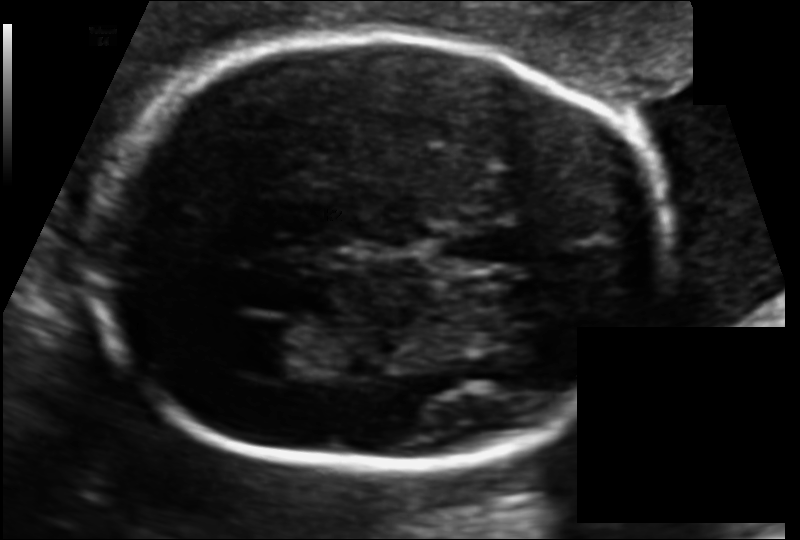
Estimate the fetal head circumference from this 2D ultrasound.

Head circumference: 182.6 mm (image width 89.0 mm).